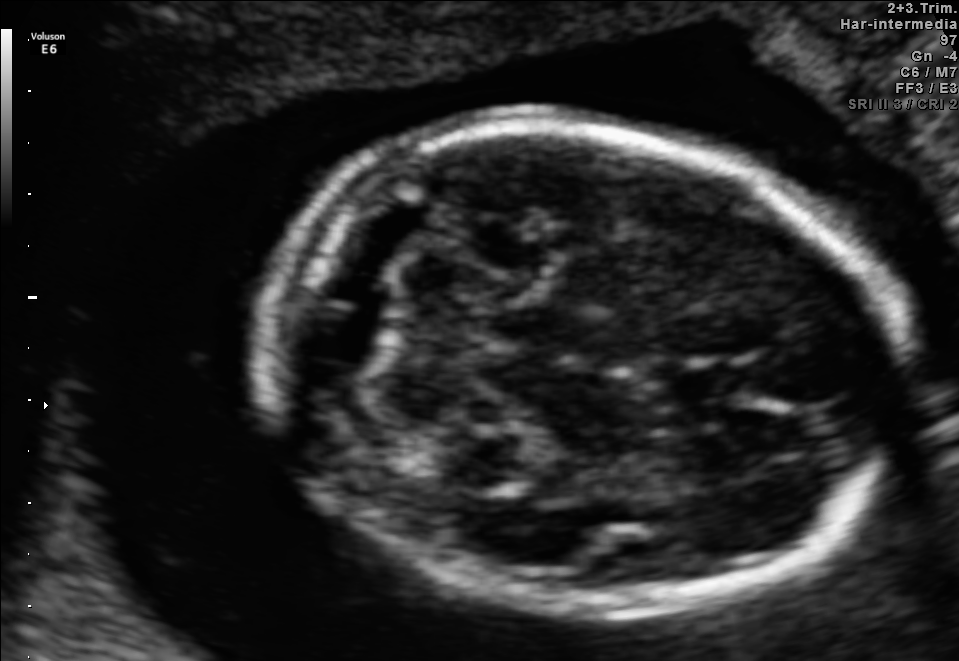
In this fetal brain, trans-cerebellum plane, give the bounding box of the fetal head.

[260,127,909,614]